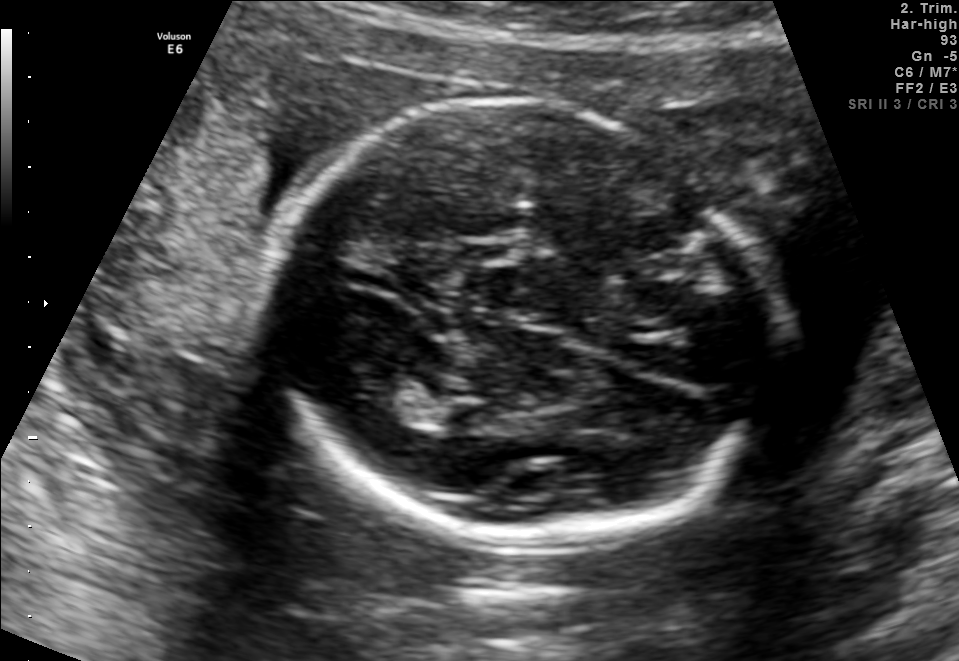
In this fetal brain, trans-thalamic plane, give the bounding box of the lateral ventricle.

[364,375,456,432]